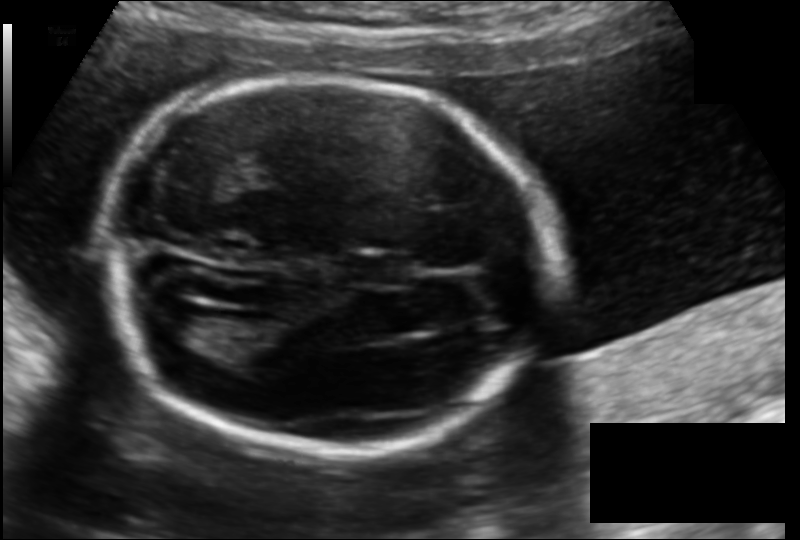
In this fetal head ultrasound, give bounding boxes for the head outline, cavum septum pellucidum (CSP), and lateral ventricle (LV), where visible. Image width: 107.8 mm.

Head: [99,76,549,449]
CSP: [354,256,412,284]
Lateral ventricle: [144,299,215,354]